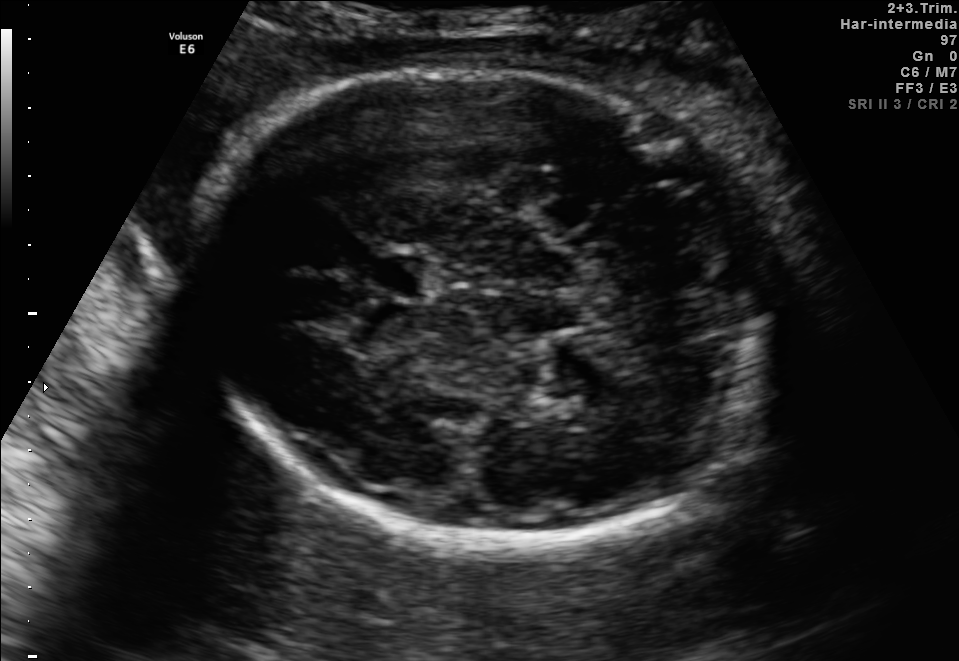
In this fetal brain, trans-thalamic plane, give the bounding box of the fetal head.

[185,67,770,552]